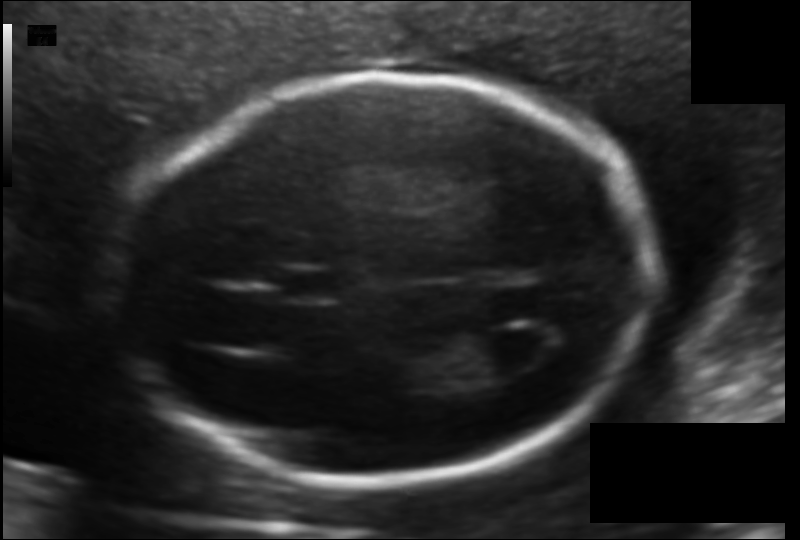
Estimate the fetal head circumference from this 2D ultrasound. Image width: 93.0 mm.

Head circumference: 176.2 mm.